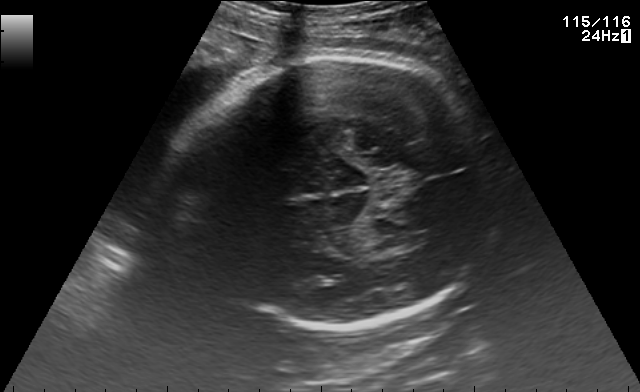
Fetal brain, trans-thalamic plane. Locate the fetal head.

Head: [163,56,501,330]